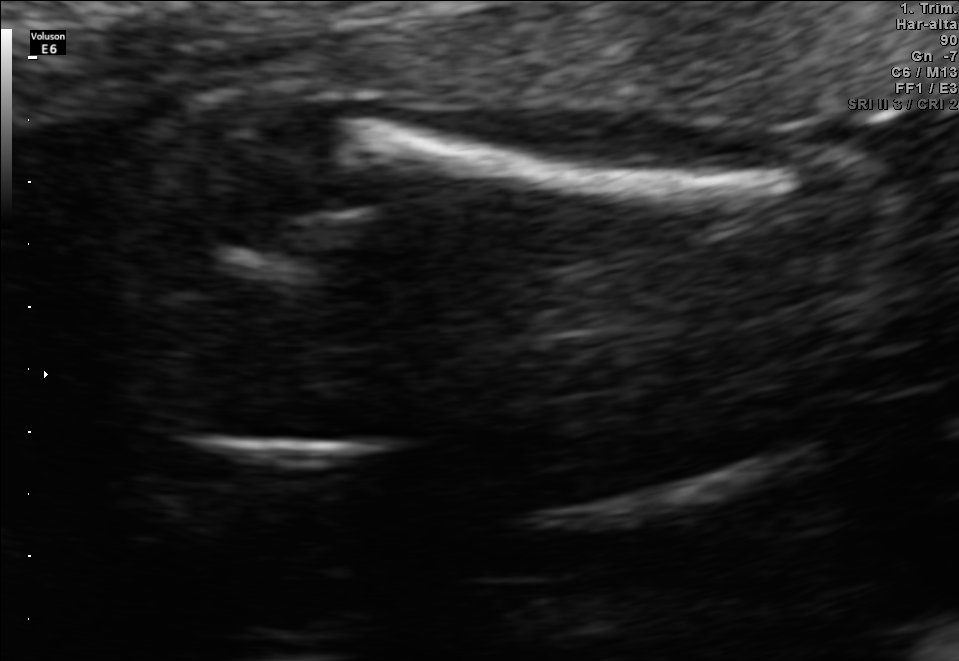
Classify this ultrasound image as one of these — fetal abdomen, fetal brain, fetal femur, fetal thorax, maternal cervix, or other. If it's fetal brain and one of the three standard brain planes (trans-thalamic, trans-cerebellum, trans-ventricular), name which.

Fetal femur